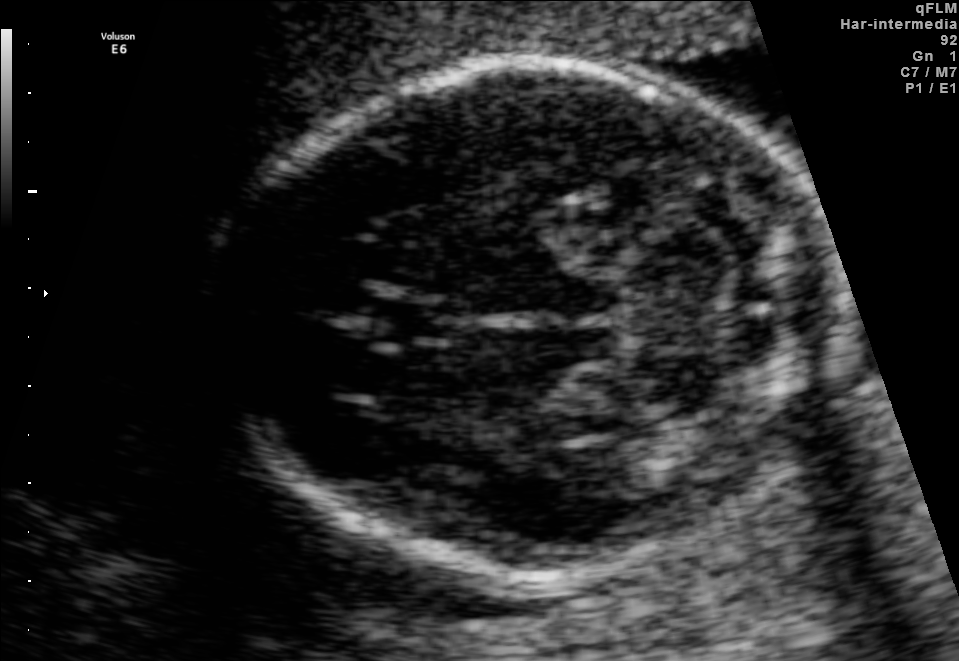
Fetal brain, trans-cerebellum plane. Where is the fetal head?

Head bounding box: [229,64,838,575]